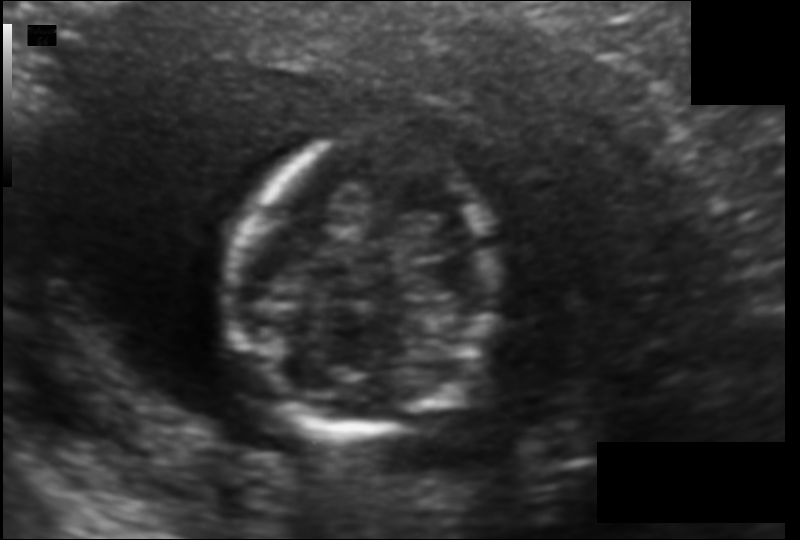
Fetal head ultrasound. Image width: 83.0 mm. Locate the fetal head.

Head: [228,138,494,435]